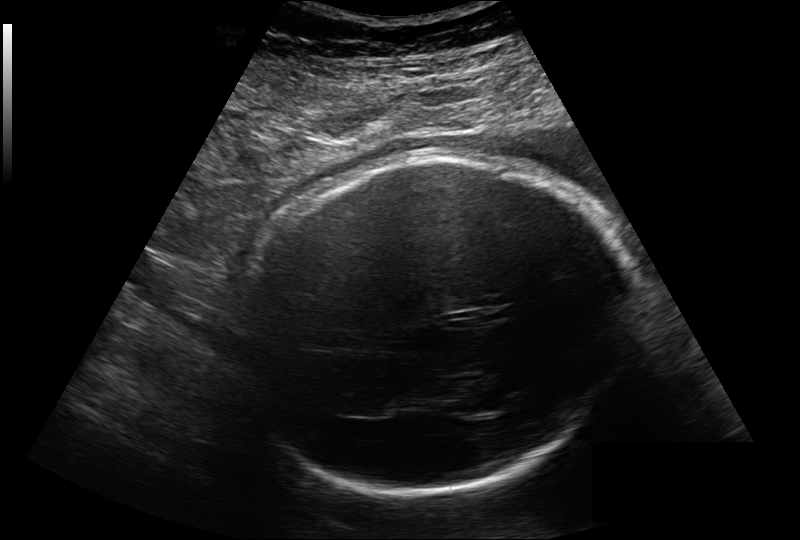
Estimate the fetal head circumference from this 2D ultrasound. Image width: 211.0 mm.

Head circumference: 315.7 mm.